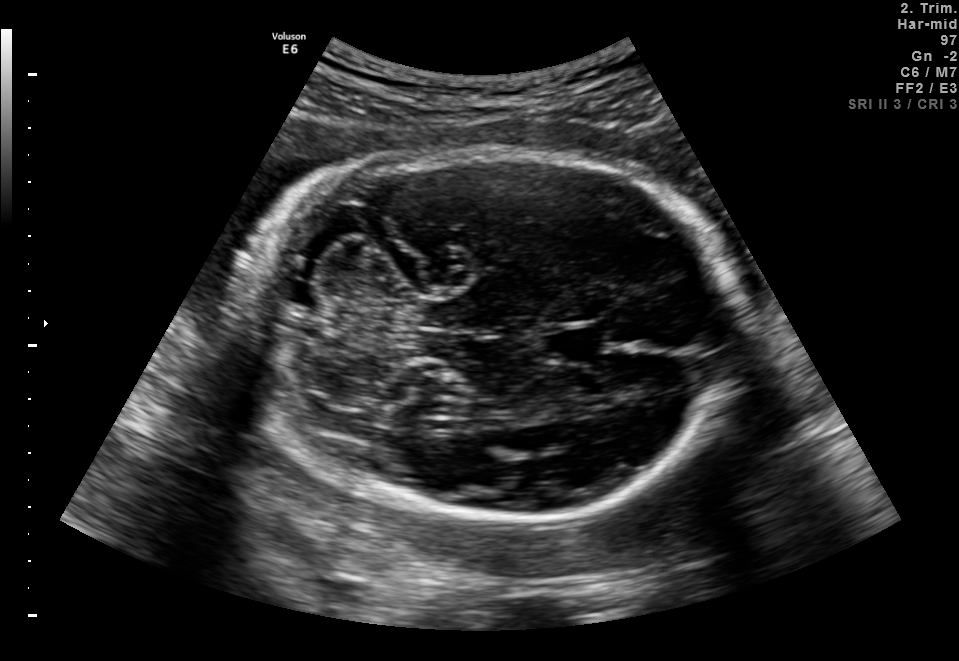
Fetal brain, trans-cerebellum plane. Where is the fetal head?

Head bounding box: [239,150,740,521]